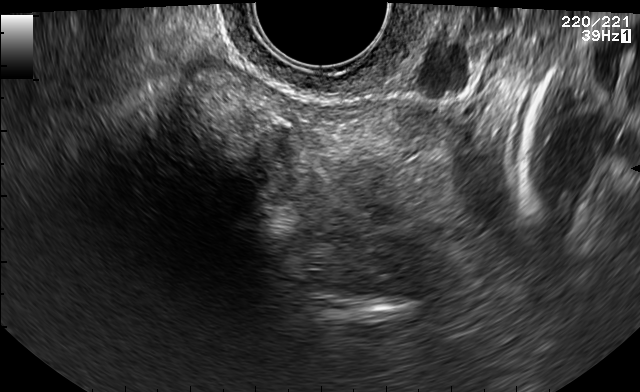
Which standard ultrasound plane is shown: fetal abdomen, fetal brain, fetal femur, fetal thorax, maternal cervix, or other? If it's fetal brain and one of the three standard brain planes (trans-thalamic, trans-cerebellum, trans-ventricular), name which.

Maternal cervix